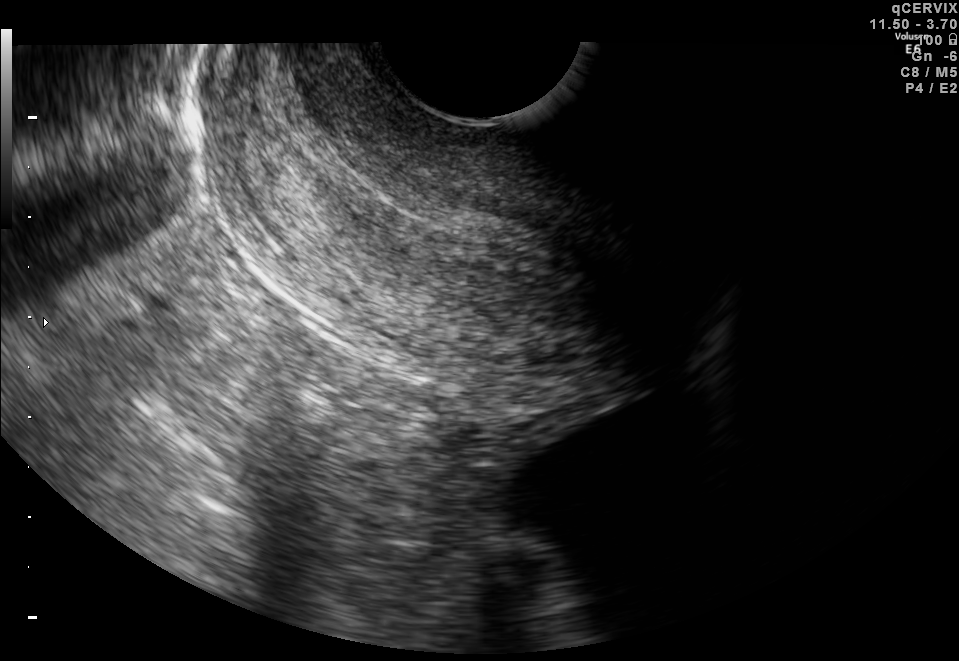
Which standard ultrasound plane is shown: fetal abdomen, fetal brain, fetal femur, fetal thorax, maternal cervix, or other? If it's fetal brain and one of the three standard brain planes (trans-thalamic, trans-cerebellum, trans-ventricular), name which.

Maternal cervix